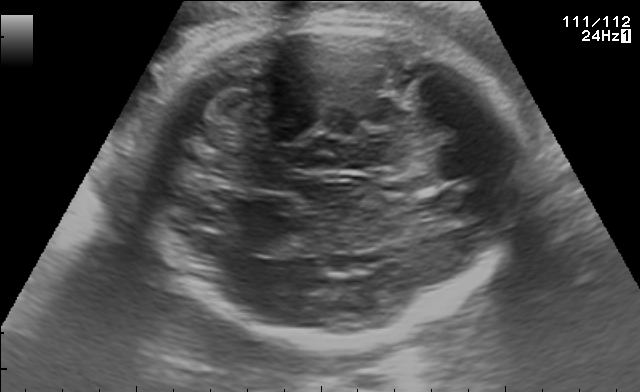
Fetal brain, trans-cerebellum plane. Where is the fetal head?

Head bounding box: [143,12,525,342]